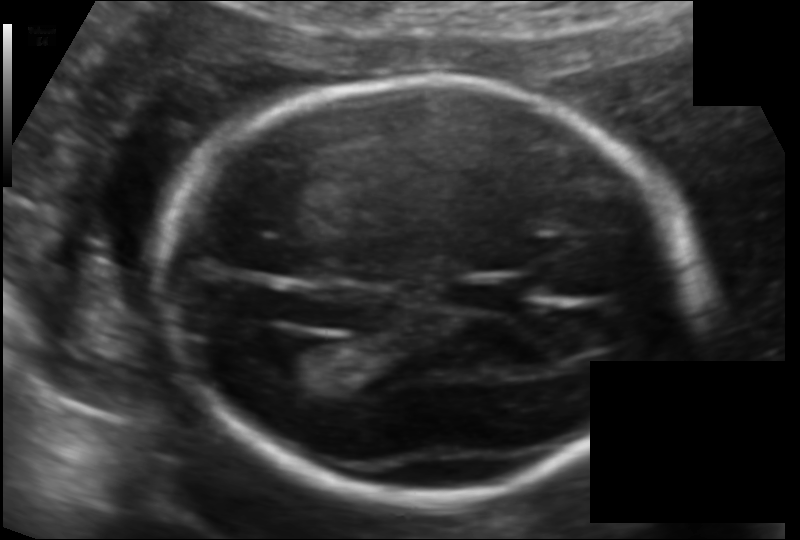
Measure the fetal head circumference shown in this ultrasound image. Image width: 94.6 mm.

Head circumference: 181.9 mm.